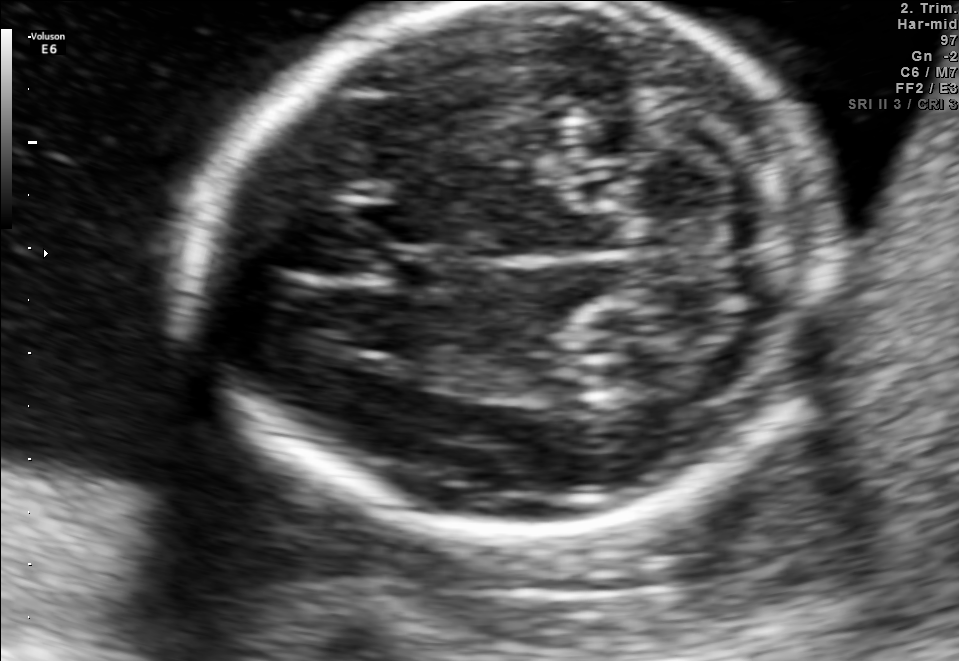
Fetal brain, trans-cerebellum plane. Locate the fetal head and, if visible, the cavum septum pellucidum (CSP) and lateral ventricle (LV). Give bounding boxes as [x1,y1,x2,y2].

Head: [188,4,841,537]
CSP: [380,251,451,291]